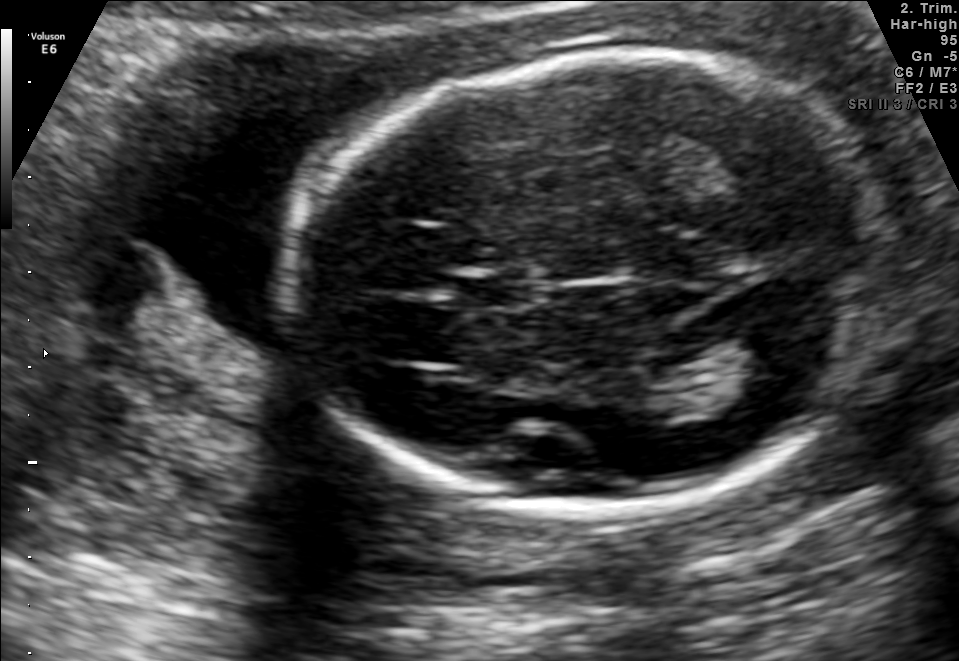
In this fetal brain, trans-thalamic plane, give the bounding box of the fetal head.

[290,53,885,518]